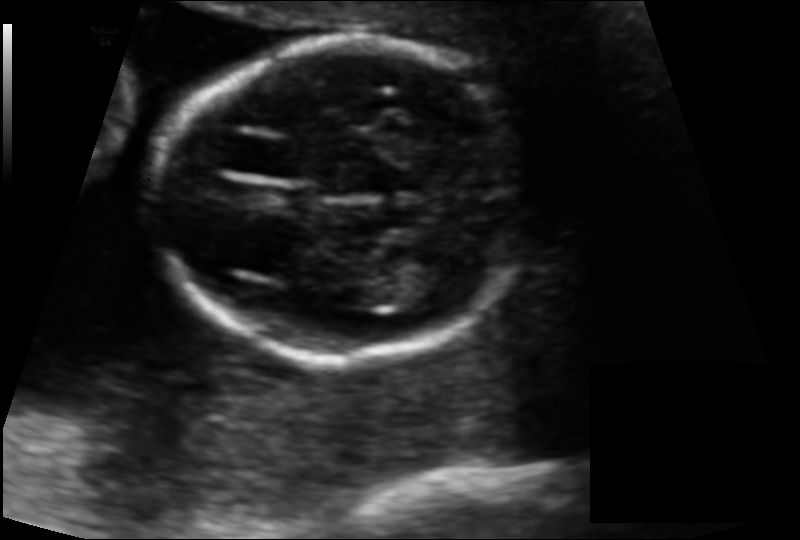
Measure the fetal head circumference shown in this ultrasound image. Image width: 92.0 mm.

Head circumference: 131.2 mm.